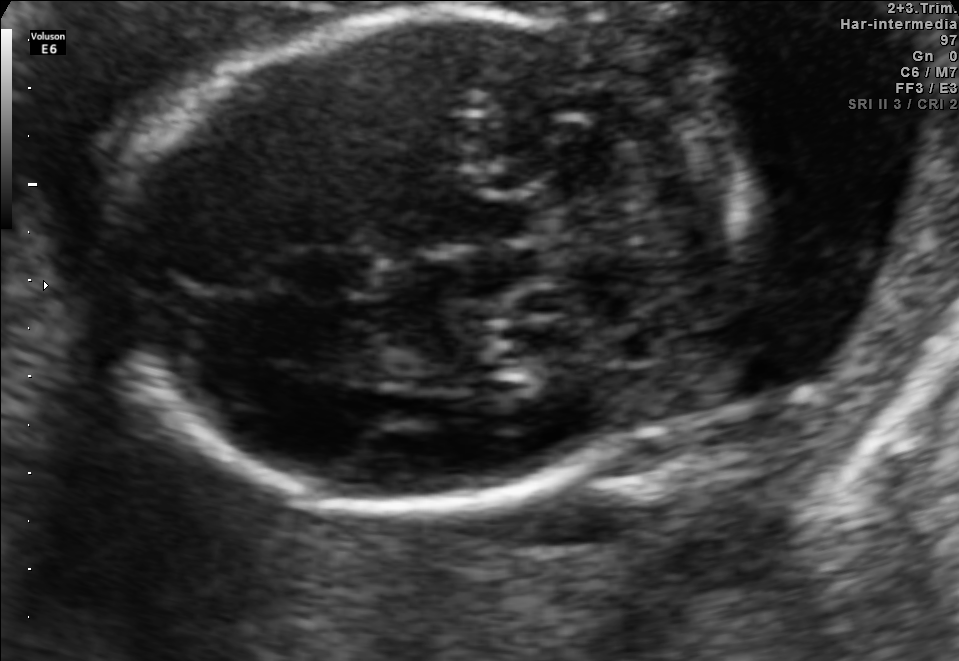
In this fetal brain, trans-cerebellum plane, give bounding boxes for the head outline, cavum septum pellucidum (CSP), and lateral ventricle (LV), where visible.

Head: [108,9,753,506]
CSP: [289,245,380,300]